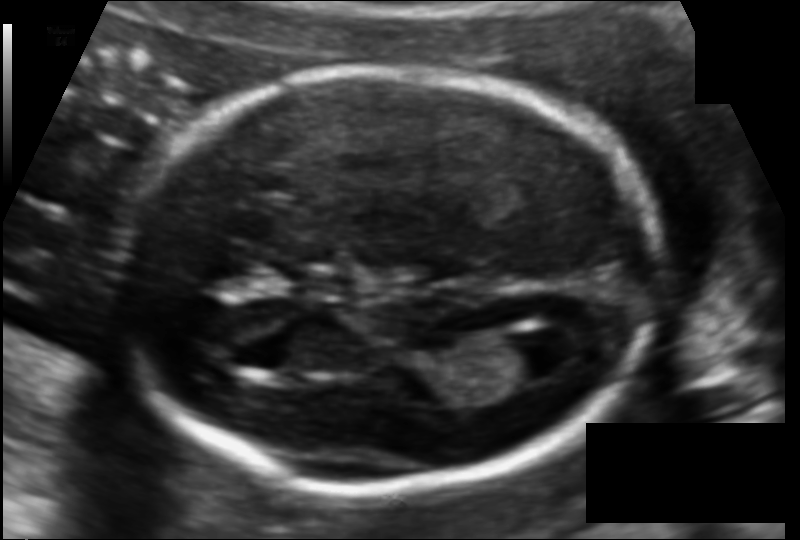
Fetal head ultrasound. Image width: 85.9 mm. Where is the lateral ventricle?

Lateral ventricle bounding box: [485,322,573,392]